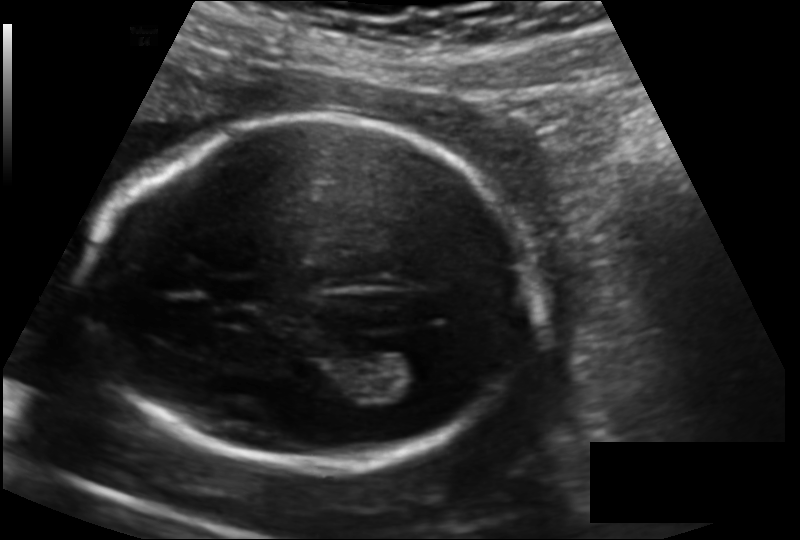
Fetal head ultrasound. Image width: 111.4 mm. Where is the lateral ventricle?

Lateral ventricle bounding box: [372,346,445,400]